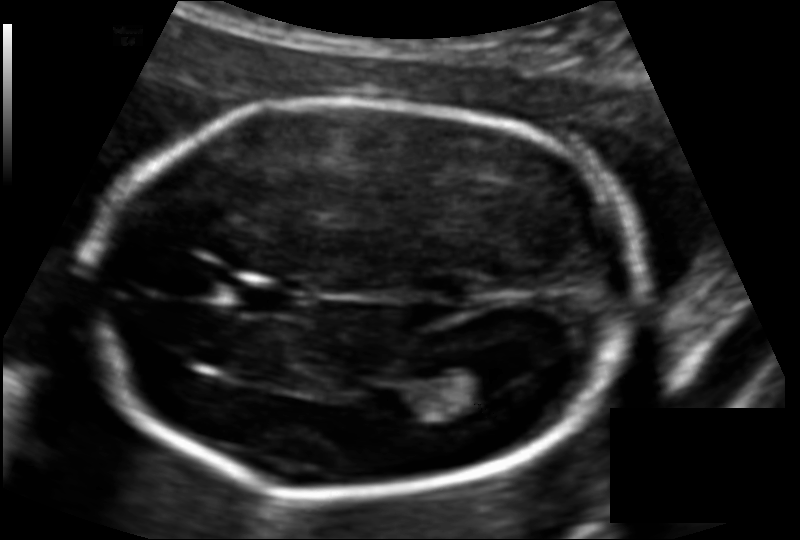
Fetal head ultrasound. Image width: 93.9 mm. Give [x1,y1,x2,y2] bounding boxes for each visible structure among: fetal head, CSP, LV.

Head: [88,101,630,494]
CSP: [232,277,312,322]
Lateral ventricle: [423,347,516,417]